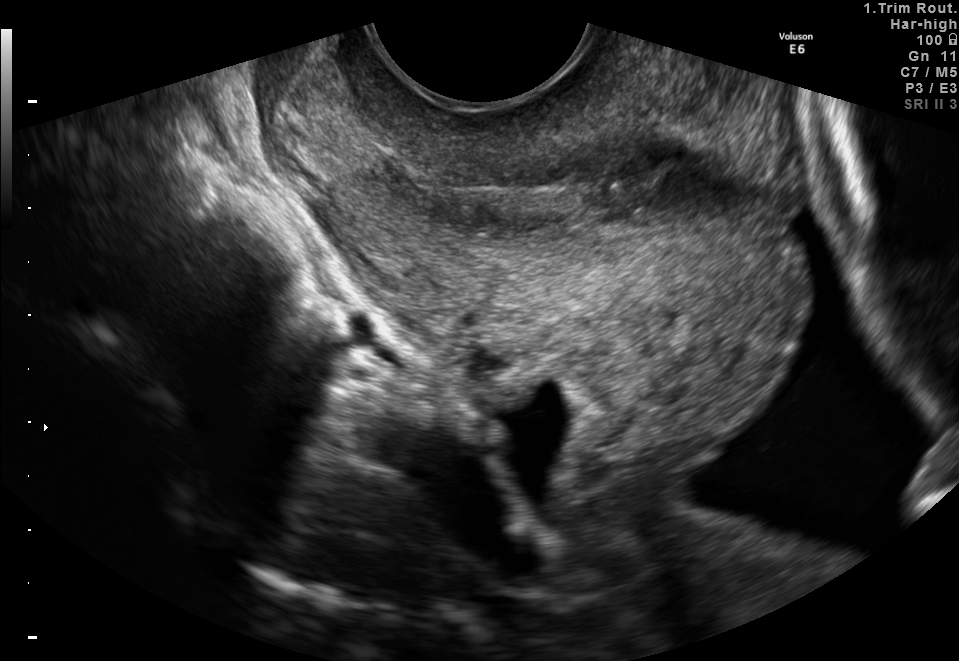
Which standard ultrasound plane is shown: fetal abdomen, fetal brain, fetal femur, fetal thorax, maternal cervix, or other? If it's fetal brain and one of the three standard brain planes (trans-thalamic, trans-cerebellum, trans-ventricular), name which.

Maternal cervix